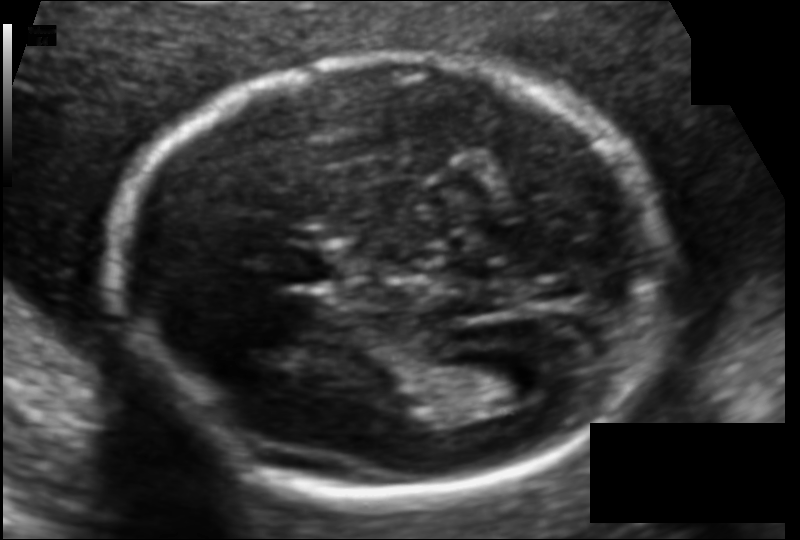
Estimate the fetal head circumference from this 2D ultrasound.

Head circumference: 166.9 mm (image width 83.5 mm).